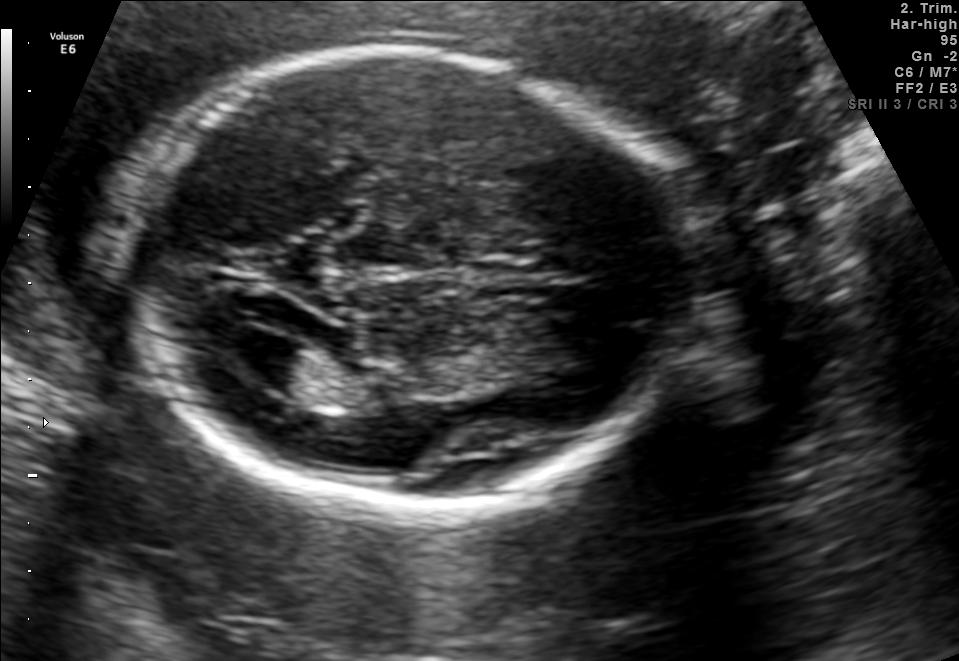
Fetal brain, trans-ventricular plane. Where is the cavum septum pellucidum?

CSP bounding box: [470,264,553,300]